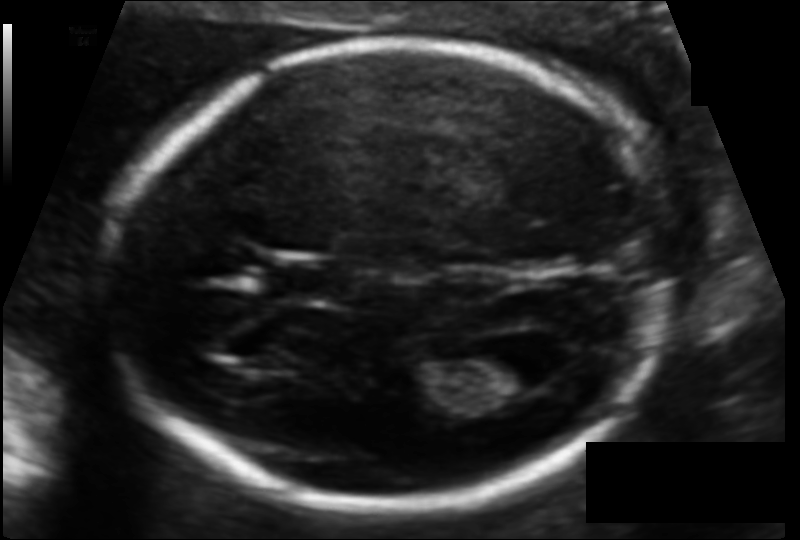
Fetal head ultrasound. Image width: 82.6 mm. Where is the cavum septum pellucidum?

CSP bounding box: [270,261,337,302]